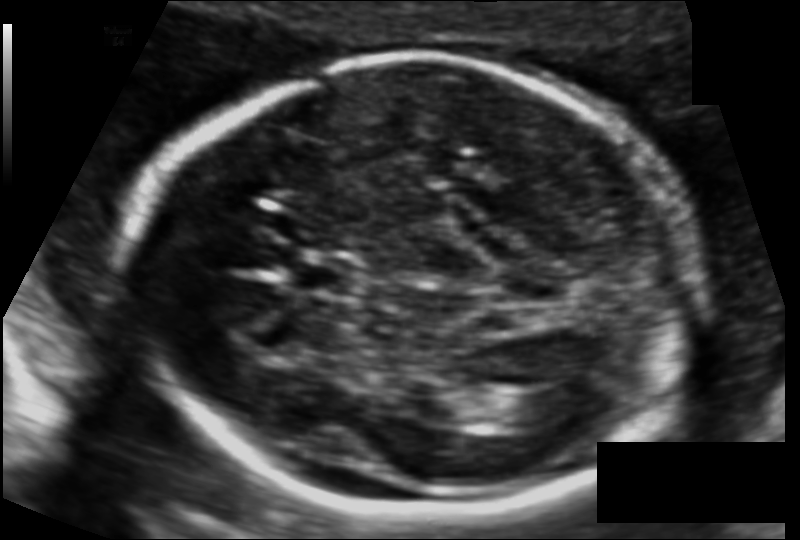
Measure the fetal head circumference shown in this ultrasound image. Image width: 89.5 mm.

Head circumference: 184.1 mm.